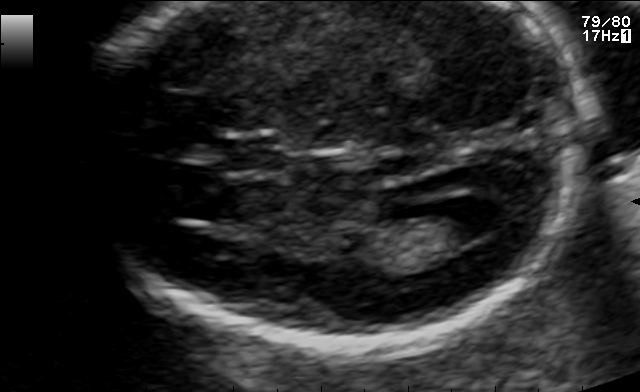
Fetal brain, trans-ventricular plane. Where is the lateral ventricle?

Lateral ventricle bounding box: [424,184,511,251]